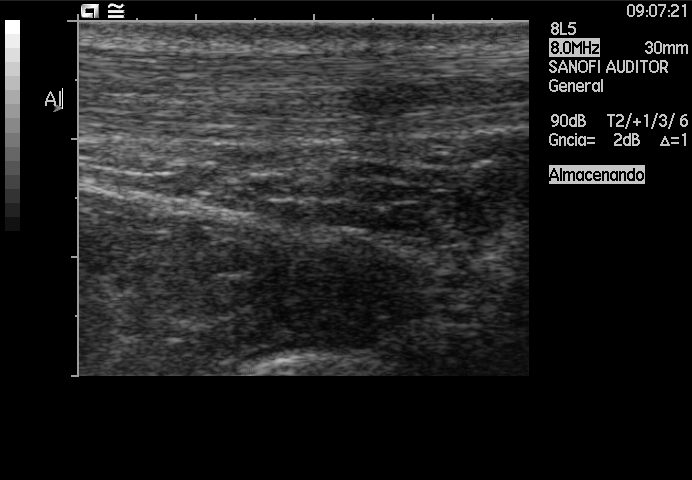
Identify the standard plane in this ultrasound image: fetal abdomen, fetal brain, fetal femur, fetal thorax, maternal cervix, or other. If it's fetal brain and one of the three standard brain planes (trans-thalamic, trans-cerebellum, trans-ventricular), name which.

Other